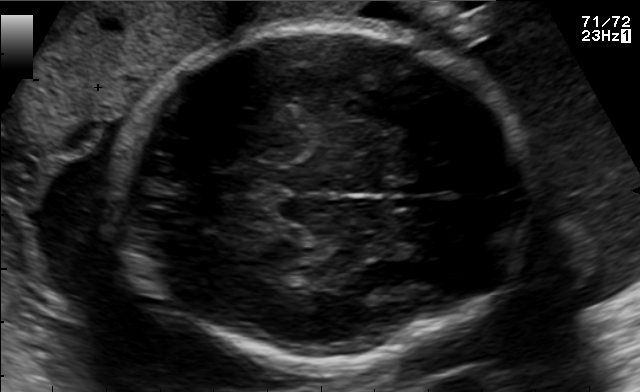
Fetal brain, trans-thalamic plane. Where is the fetal head?

Head bounding box: [112,27,528,364]